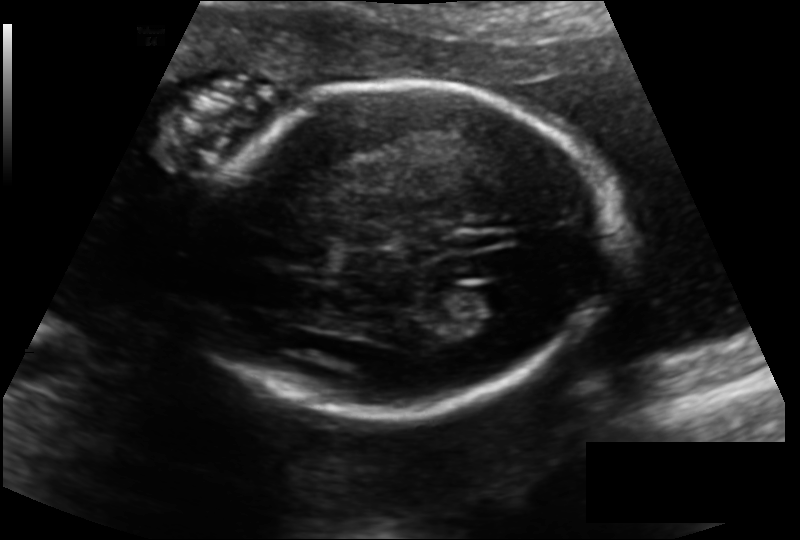
Estimate the fetal head circumference from this 2D ultrasound.

Head circumference: 173.8 mm (image width 115.4 mm).